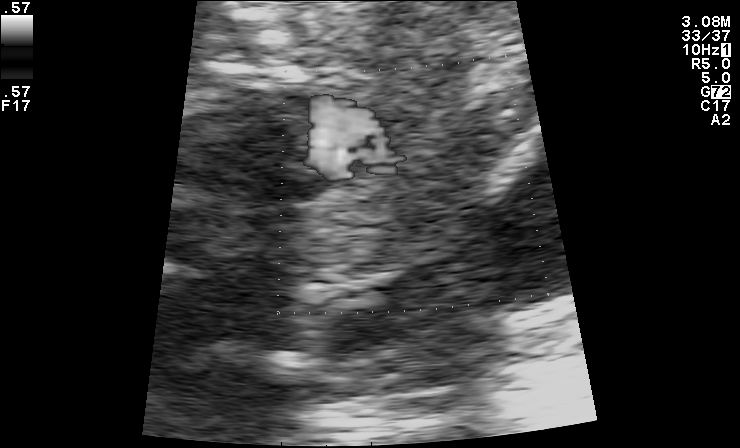
Classify this ultrasound image as one of these — fetal abdomen, fetal brain, fetal femur, fetal thorax, maternal cervix, or other. If it's fetal brain and one of the three standard brain planes (trans-thalamic, trans-cerebellum, trans-ventricular), name which.

Other